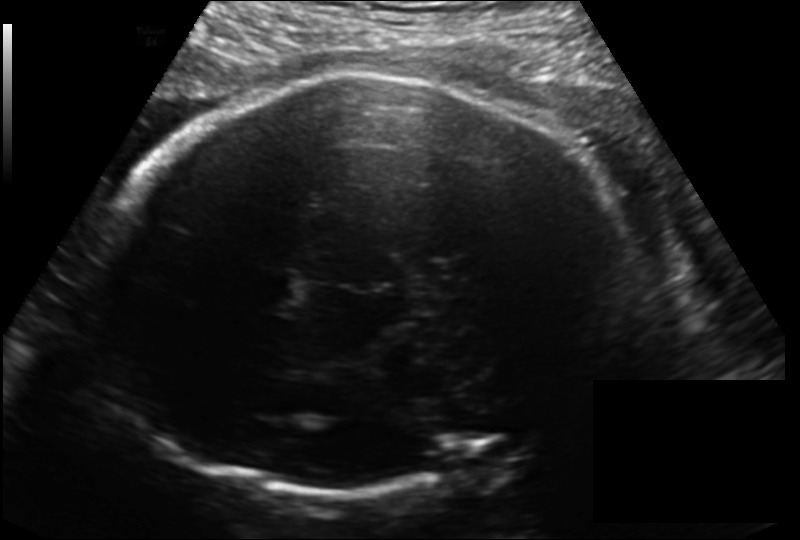
Fetal head ultrasound. Image width: 158.6 mm. Give [x1,y1,x2,y2] bounding boxes for each visible structure among: fetal head, CSP, LV.

Head: [88,69,624,493]